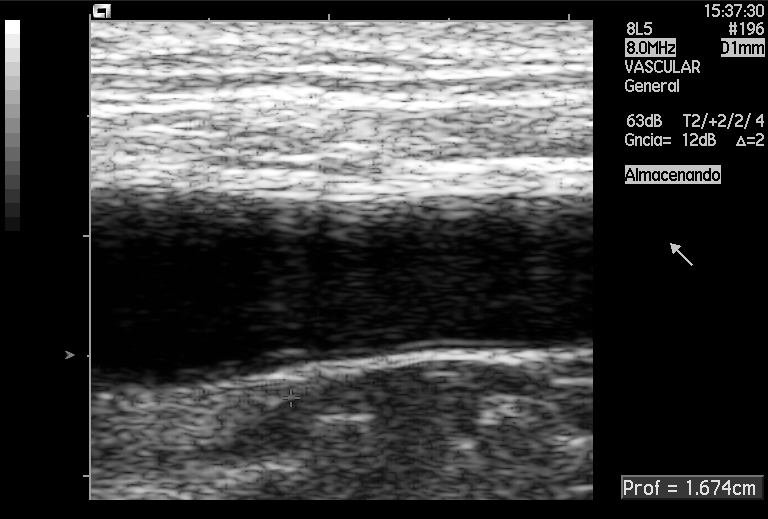
Which standard ultrasound plane is shown: fetal abdomen, fetal brain, fetal femur, fetal thorax, maternal cervix, or other? If it's fetal brain and one of the three standard brain planes (trans-thalamic, trans-cerebellum, trans-ventricular), name which.

Other